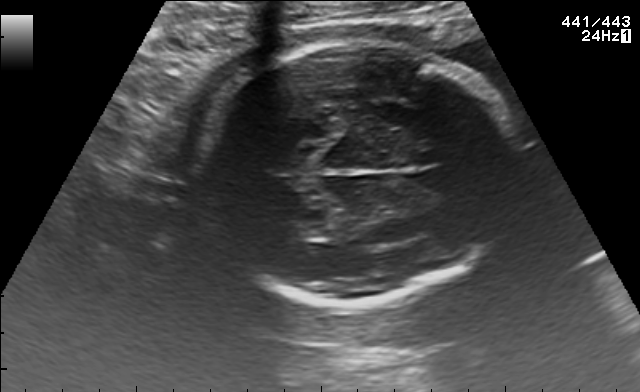
Classify this ultrasound image as one of these — fetal abdomen, fetal brain, fetal femur, fetal thorax, maternal cervix, or other. If it's fetal brain and one of the three standard brain planes (trans-thalamic, trans-cerebellum, trans-ventricular), name which.

Fetal brain (trans-thalamic plane)